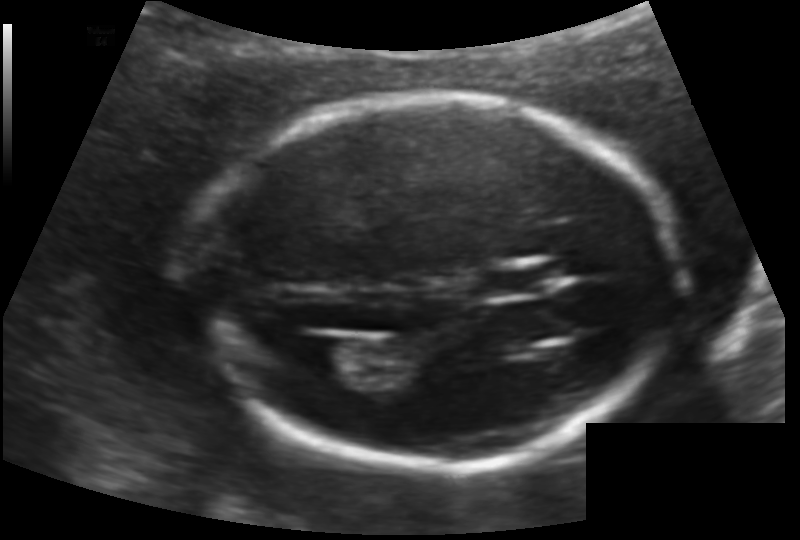
Fetal head ultrasound. Image width: 99.5 mm. Locate the fetal head and, if visible, the cavum septum pellucidum (CSP) and lateral ventricle (LV). Give bounding boxes as [x1,y1,x2,y2].

Head: [193,96,666,469]
CSP: [475,261,546,303]
Lateral ventricle: [300,332,358,378]